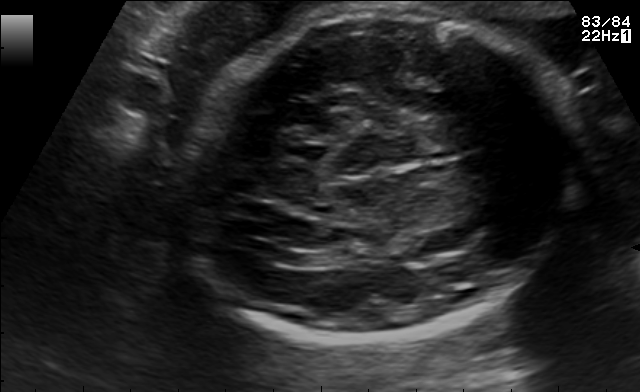
This is a 2D ultrasound frame. Does it show fetal abdomen, fetal brain, fetal femur, fetal thorax, maternal cervix, or other? If it's fetal brain and one of the three standard brain planes (trans-thalamic, trans-cerebellum, trans-ventricular), name which.

Fetal brain (trans-ventricular plane)